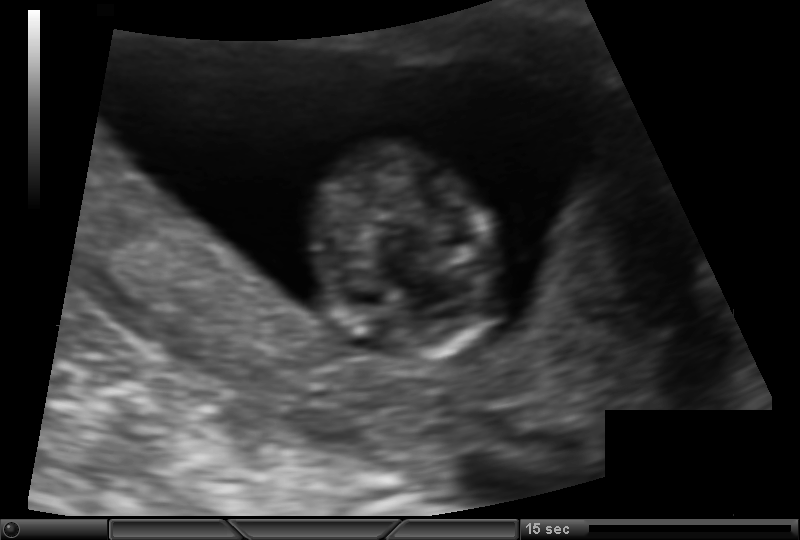
Measure the fetal head circumference shown in this ultrasound image. Image width: 84.2 mm.

Head circumference: 73.2 mm.